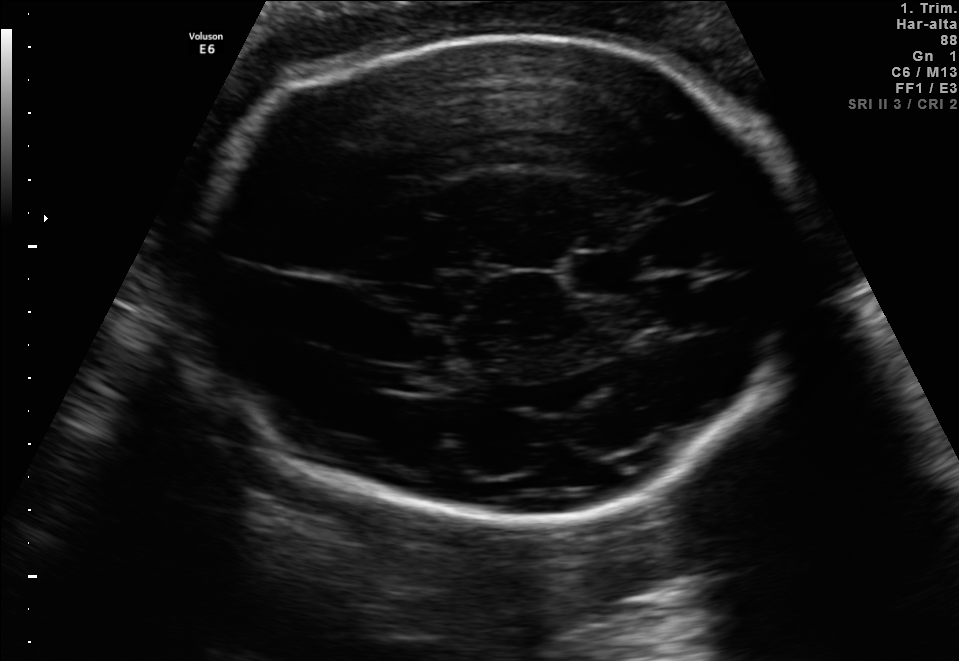
In this fetal brain, trans-thalamic plane, give the bounding box of the cavum septum pellucidum.

[574,254,638,292]